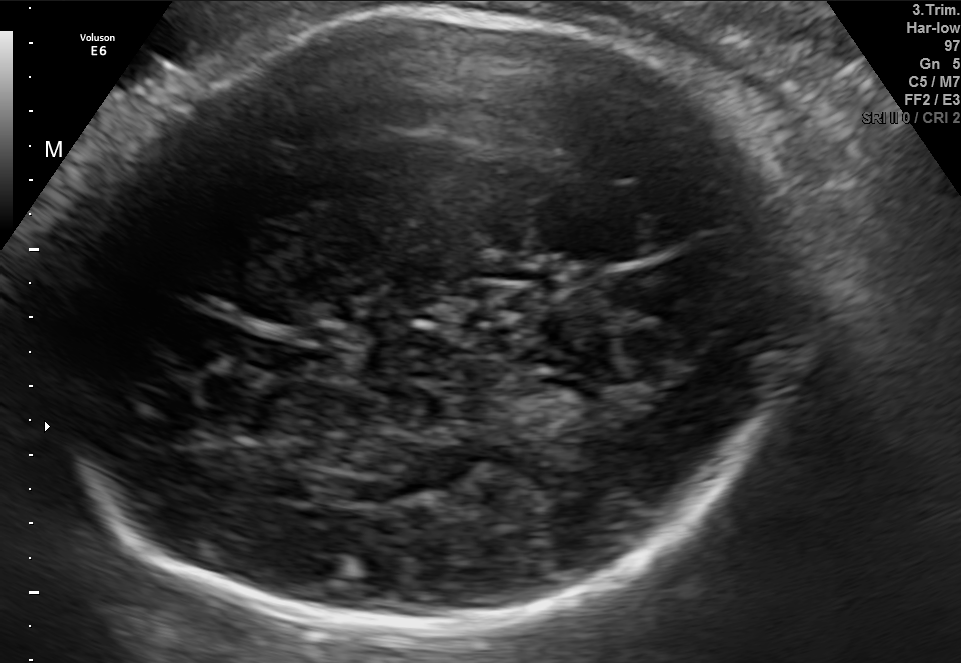
In this fetal brain, trans-thalamic plane, give bounding boxes for the head outline, cavum septum pellucidum (CSP), and lateral ventricle (LV), where visible.

Head: [42,13,789,636]